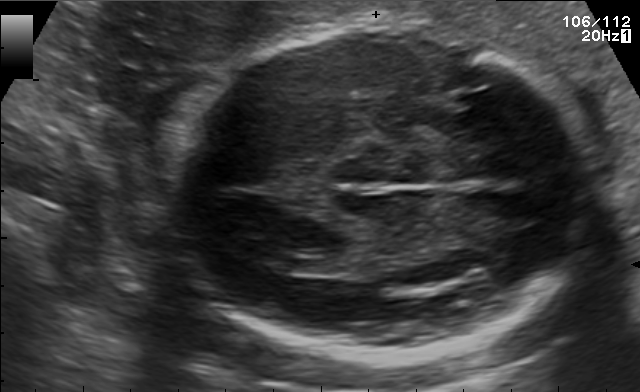
Fetal brain, trans-ventricular plane. Locate the fetal head.

Head: [157,21,609,370]